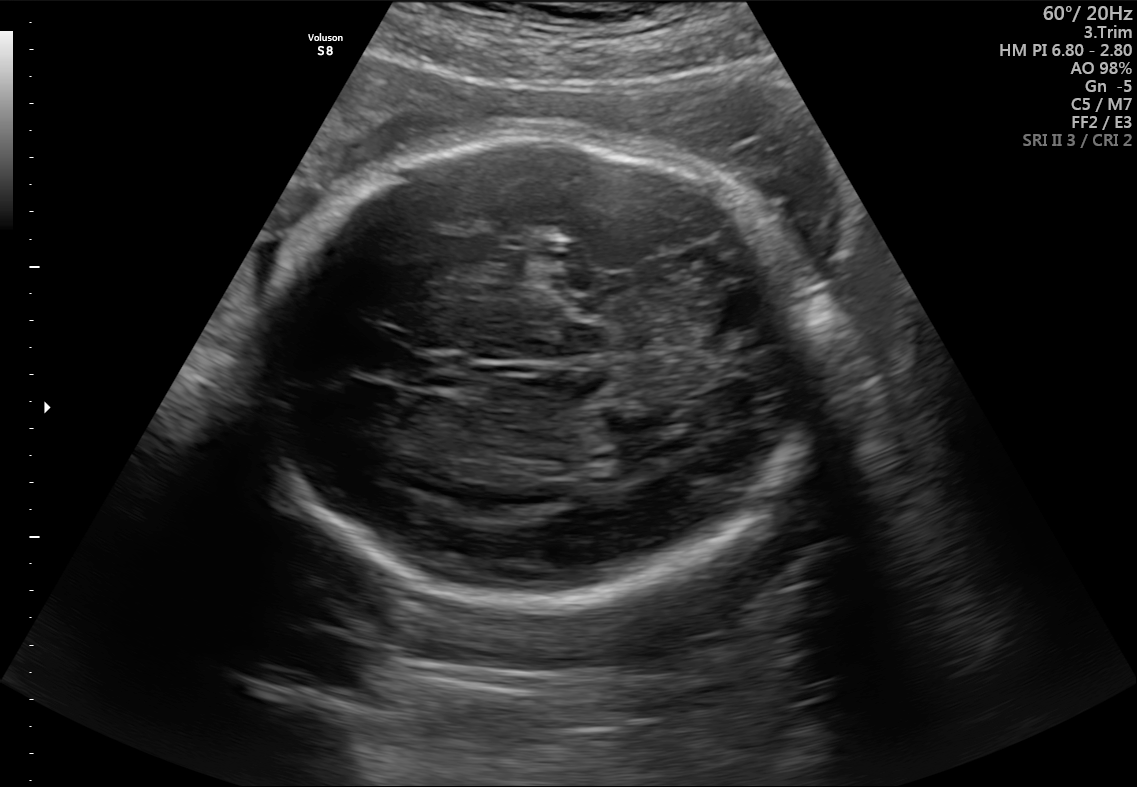
In this fetal brain, trans-thalamic plane, give the bounding box of the fetal head.

[251,135,822,607]